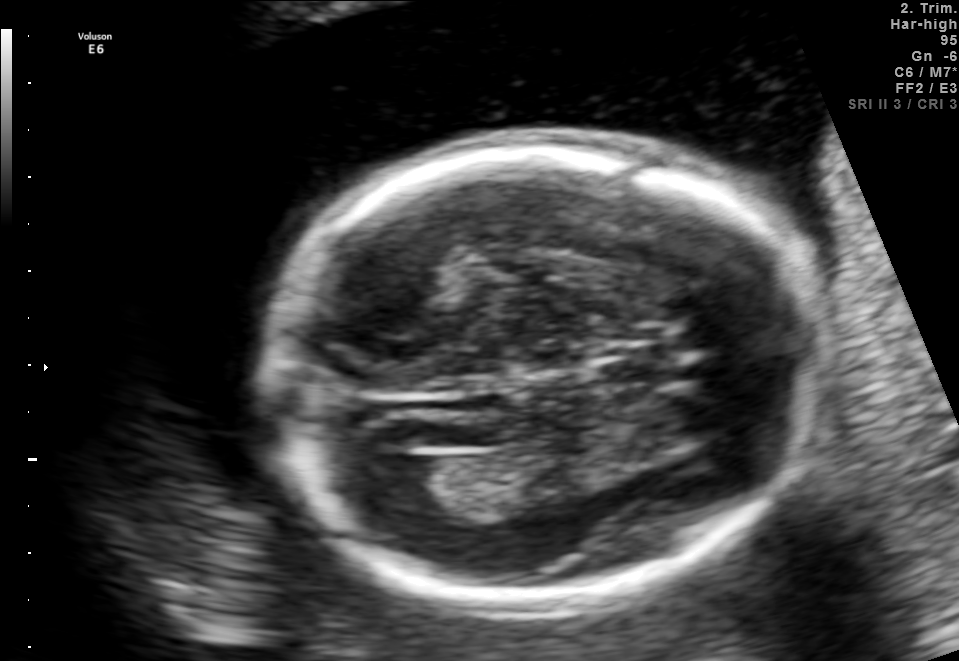
In this fetal brain, trans-ventricular plane, give bounding boxes for the head outline, cavum septum pellucidum (CSP), and lateral ventricle (LV), where visible.

Head: [248,128,841,617]
Lateral ventricle: [376,456,452,512]